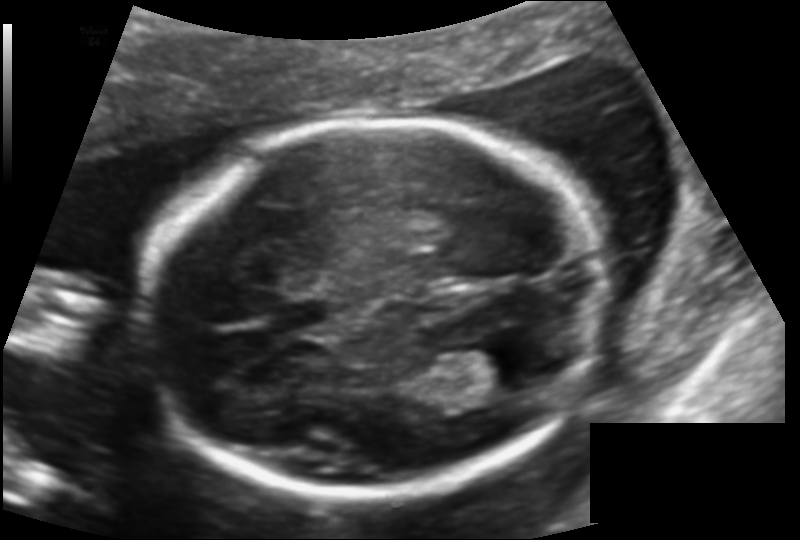
Fetal head ultrasound. Image width: 105.2 mm. Where is the fetal head?

Head bounding box: [147,118,603,495]